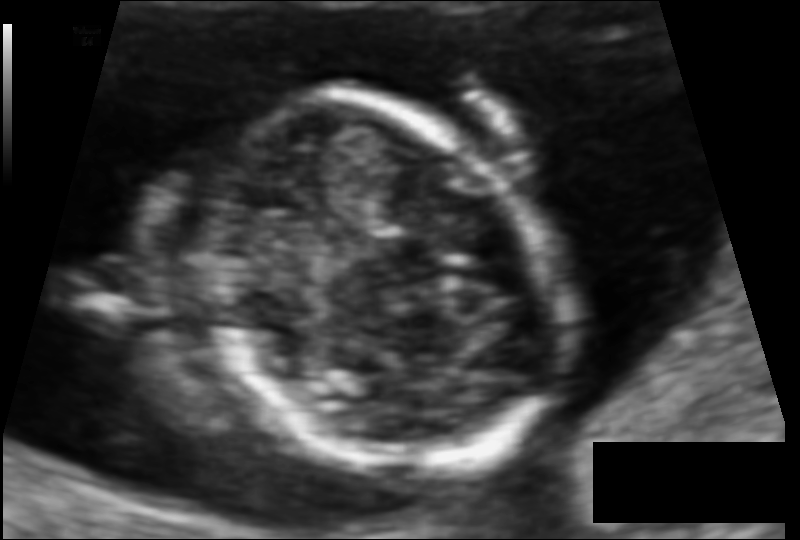
In this fetal head ultrasound, give the bounding box of the fetal head. Image width: 68.0 mm.

[193,99,567,471]